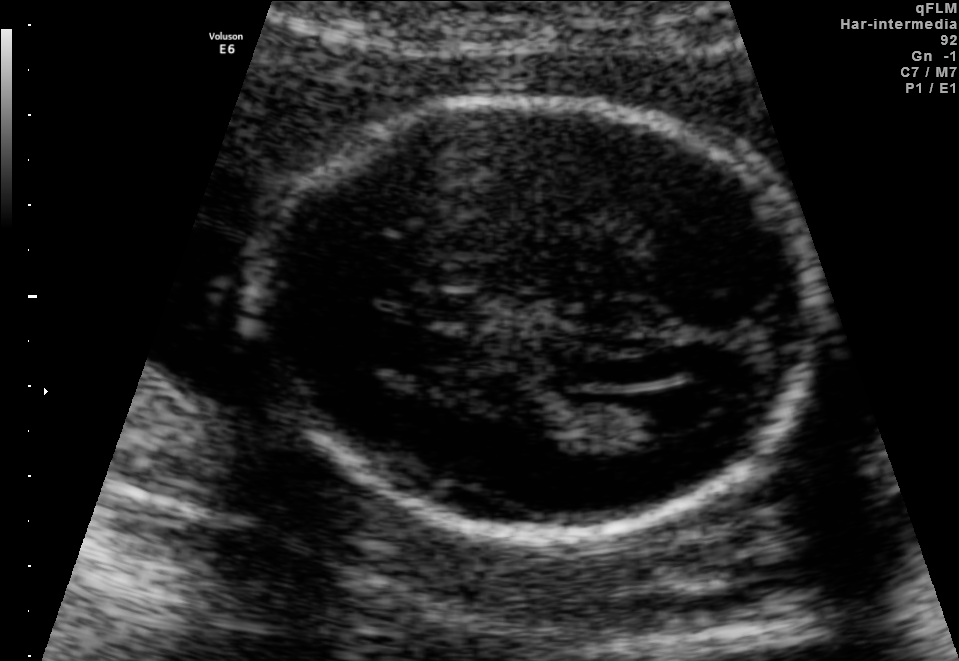
Fetal brain, trans-ventricular plane. Give [x1,y1,x2,y2] bounding boxes for each visible structure among: fetal head, CSP, LV.

Head: [238,91,829,544]
CSP: [385,283,497,332]
Lateral ventricle: [616,384,711,450]